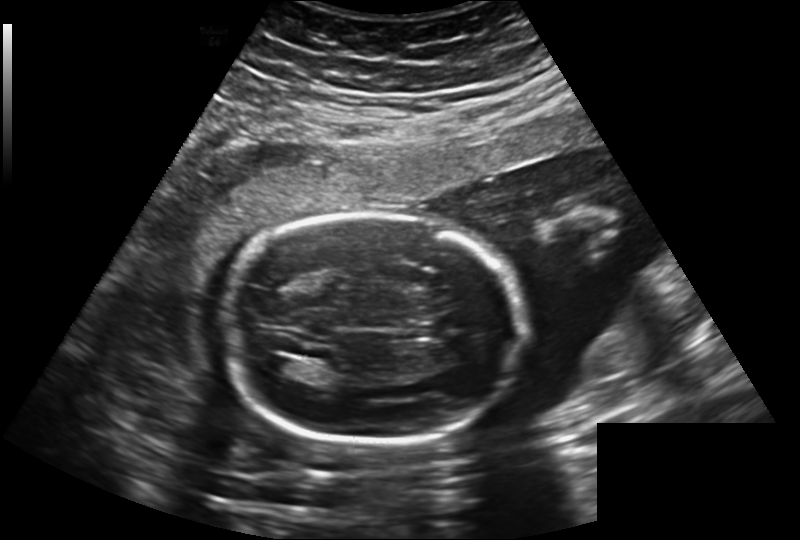
What is the fetal head circumference? Image width is 192.6 mm.

205.7 mm